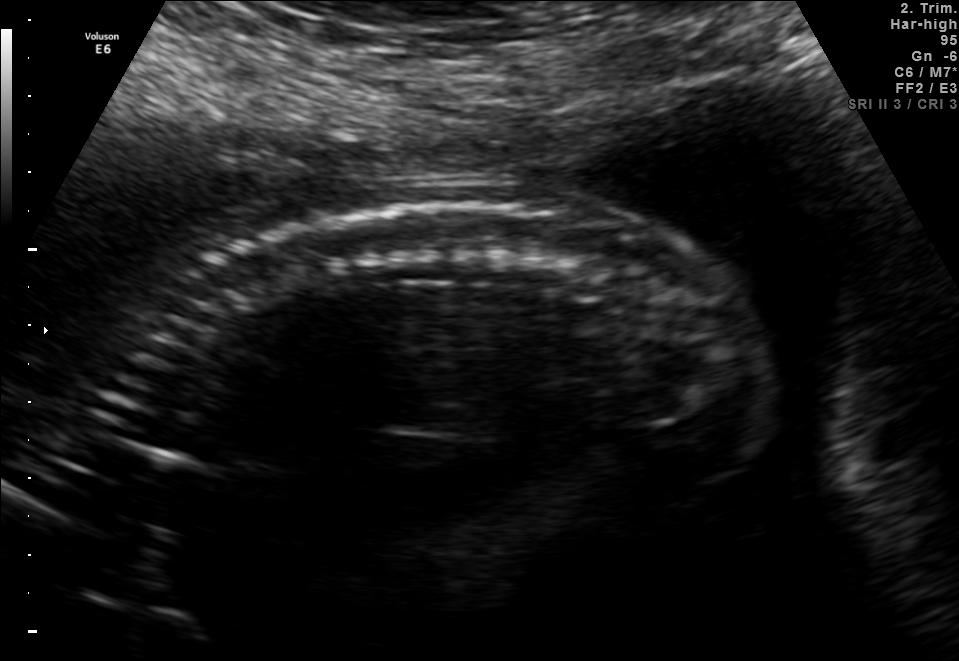
This is a 2D ultrasound frame. Does it show fetal abdomen, fetal brain, fetal femur, fetal thorax, maternal cervix, or other? If it's fetal brain and one of the three standard brain planes (trans-thalamic, trans-cerebellum, trans-ventricular), name which.

Other